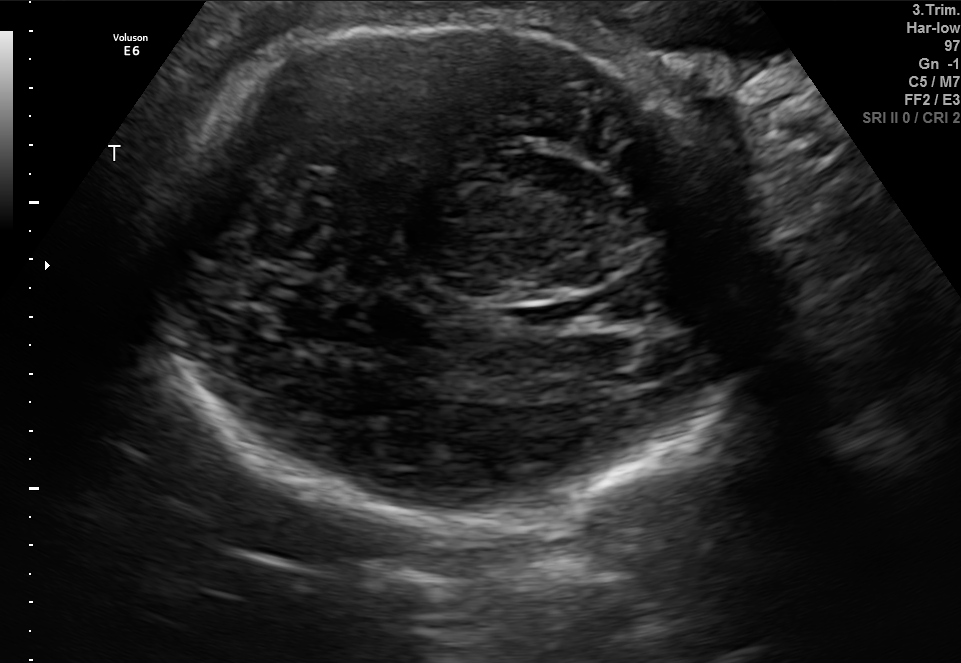
Fetal brain, trans-thalamic plane. Locate the fetal head and, if visible, the cavum septum pellucidum (CSP) and lateral ventricle (LV). Give bounding boxes as [x1,y1,x2,y2].

Head: [160,16,751,531]